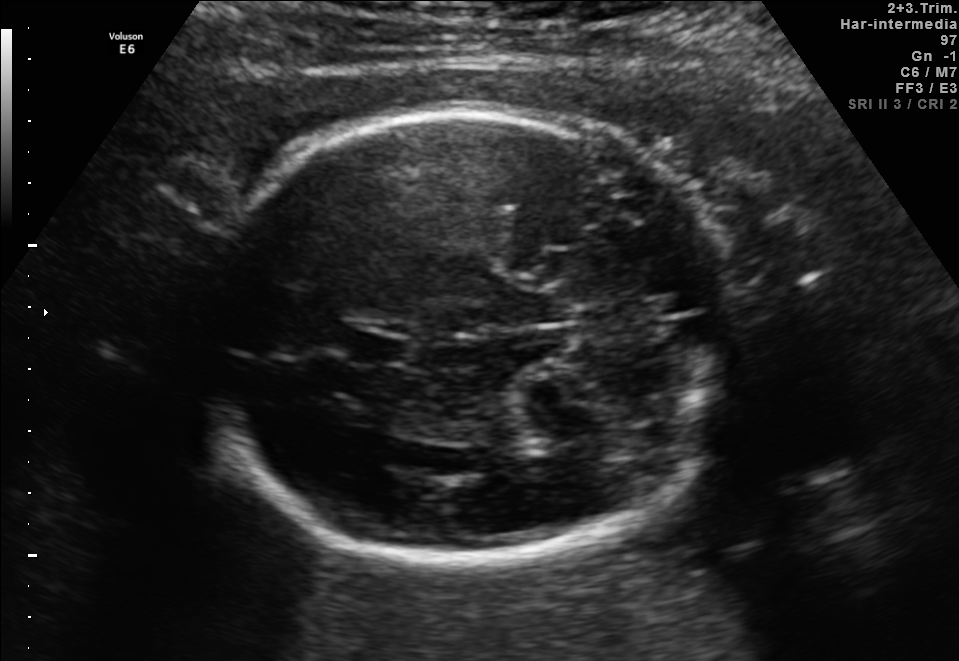
Fetal brain, trans-cerebellum plane. Locate the fetal head and, if visible, the cavum septum pellucidum (CSP) and lateral ventricle (LV). Give bounding boxes as [x1,y1,x2,y2].

Head: [201,109,738,560]
CSP: [348,329,410,369]